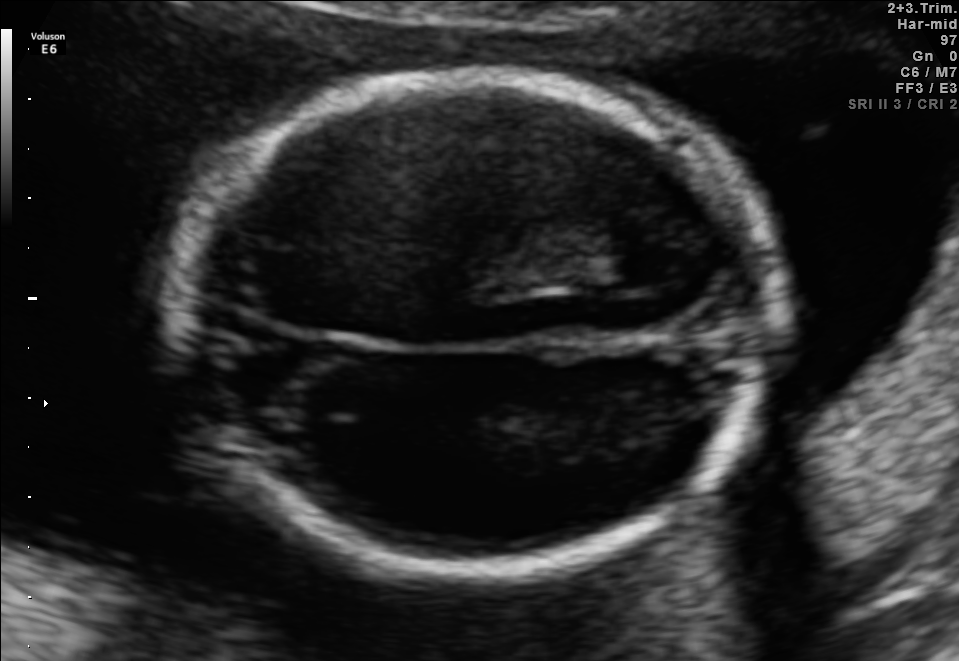
In this fetal brain, trans-thalamic plane, give the bounding box of the fetal head.

[172,76,777,569]